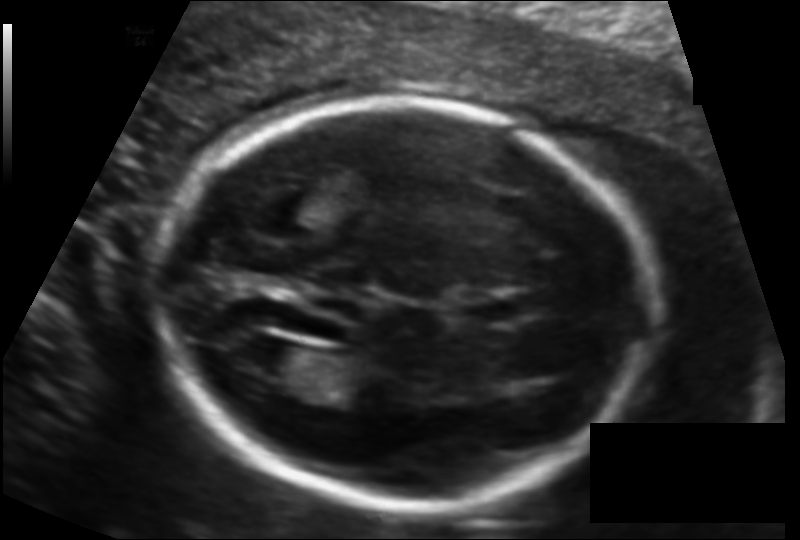
In this fetal head ultrasound, give the bounding box of the lateral ventricle. Image width: 98.9 mm.

[233,334,308,385]